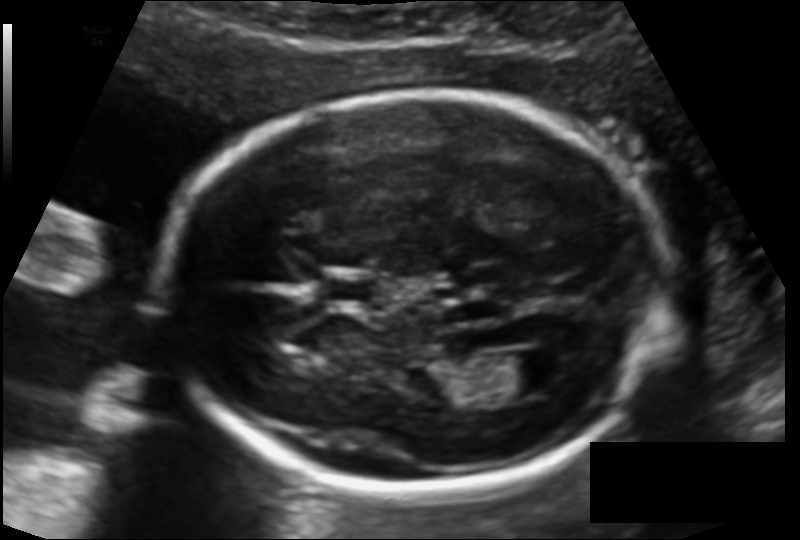
Estimate the fetal head circumference from this 2D ultrasound.

Head circumference: 181.7 mm (image width 101.2 mm).